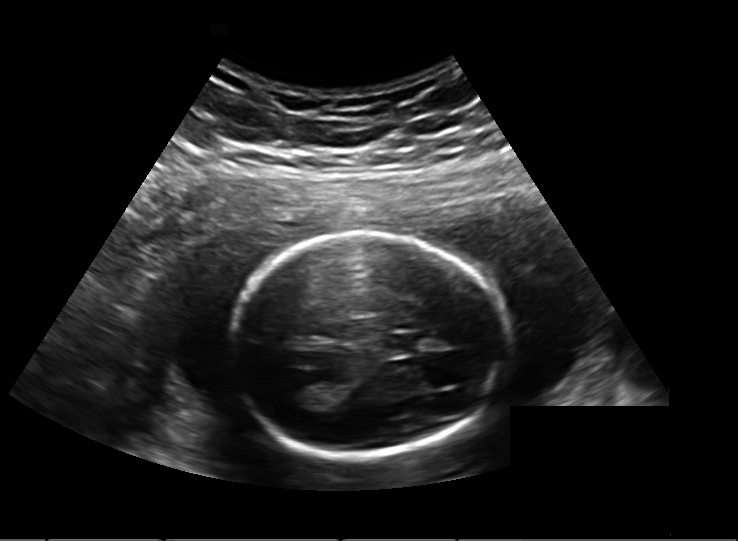
Fetal head ultrasound. Image width: 149.5 mm. Where is the cavum septum pellucidum?

CSP bounding box: [385,332,418,355]